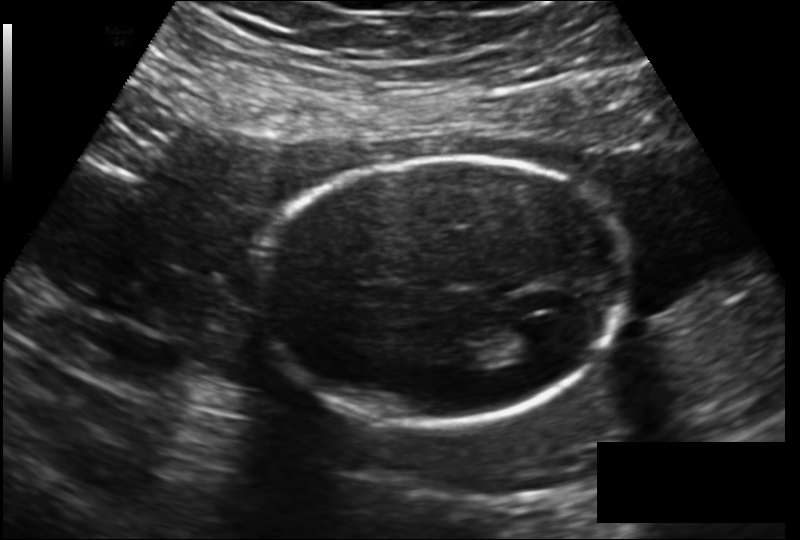
Fetal head ultrasound. Image width: 137.8 mm. Locate the fetal head.

Head: [262,154,628,425]